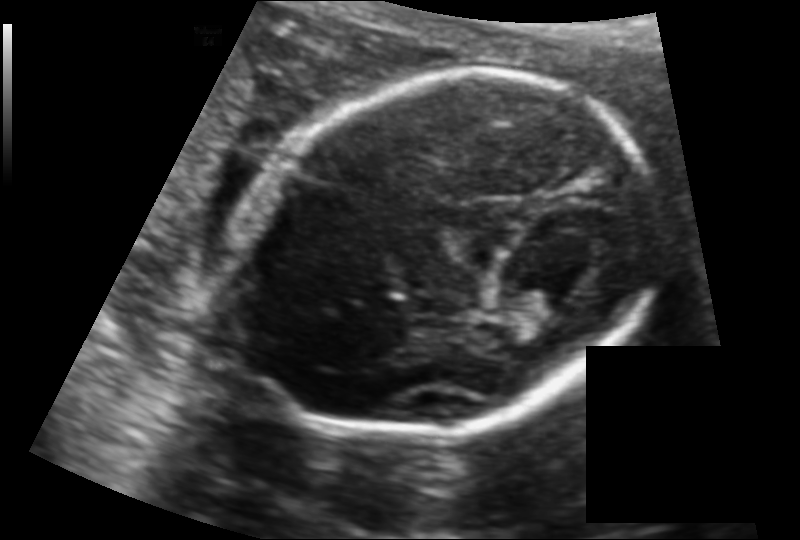
Fetal head ultrasound. Image width: 103.7 mm. Locate the fetal head and, if visible, the cavum septum pellucidum (CSP) and lateral ventricle (LV). Give bounding boxes as [x1,y1,x2,y2].

Head: [222,70,652,437]